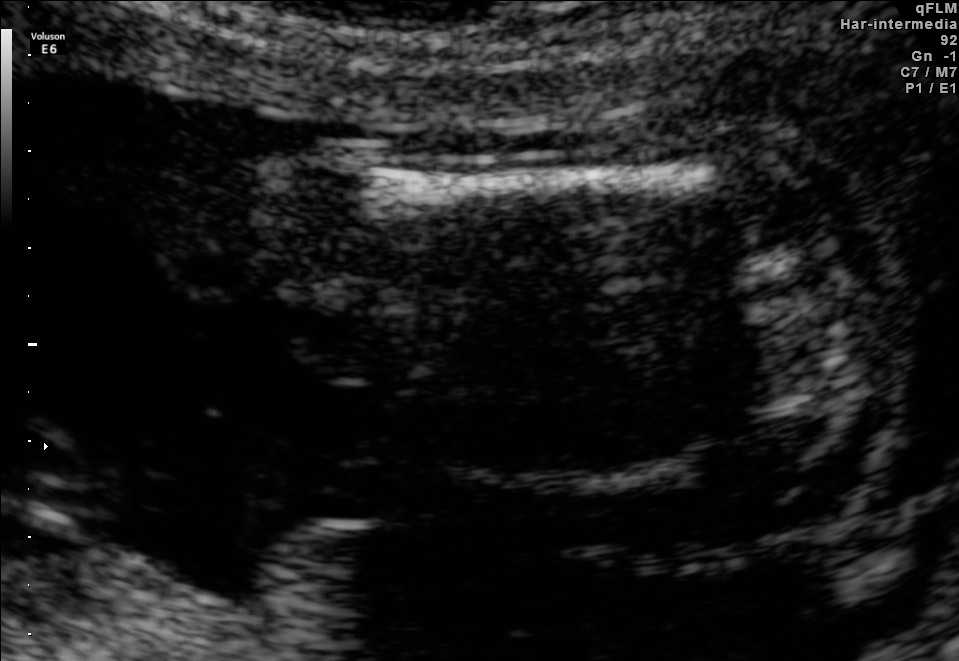
Identify the standard plane in this ultrasound image: fetal abdomen, fetal brain, fetal femur, fetal thorax, maternal cervix, or other. If it's fetal brain and one of the three standard brain planes (trans-thalamic, trans-cerebellum, trans-ventricular), name which.

Fetal femur